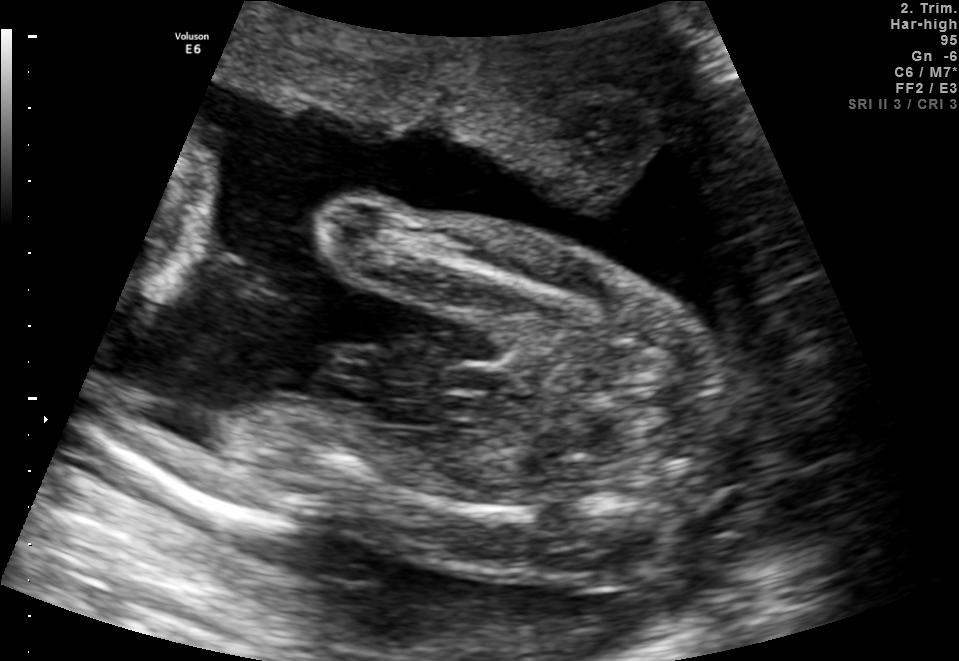
This is a 2D ultrasound frame. Does it show fetal abdomen, fetal brain, fetal femur, fetal thorax, maternal cervix, or other? If it's fetal brain and one of the three standard brain planes (trans-thalamic, trans-cerebellum, trans-ventricular), name which.

Fetal femur